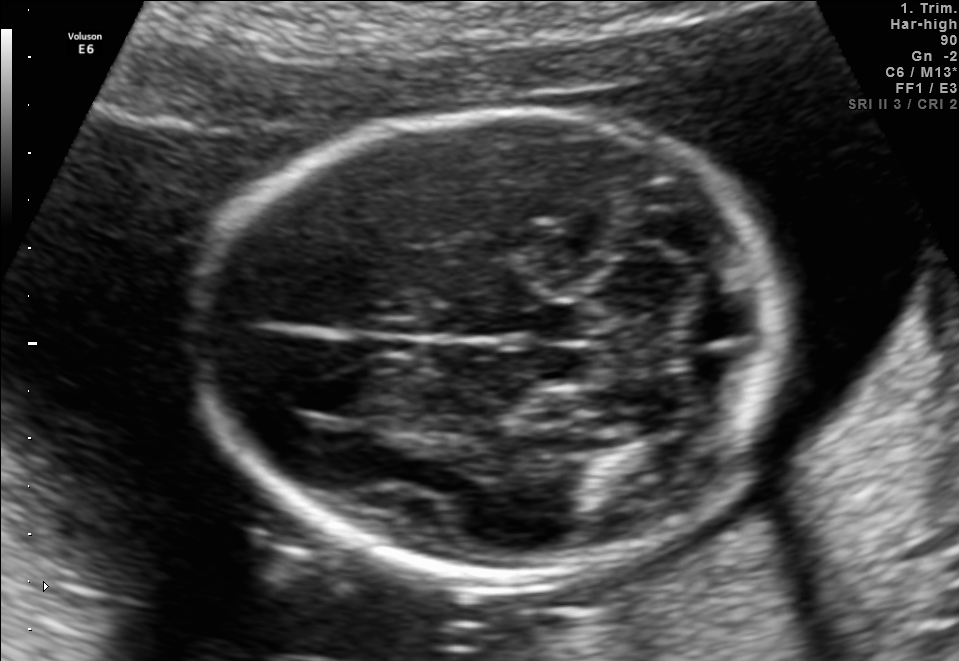
This is a 2D ultrasound frame. Does it show fetal abdomen, fetal brain, fetal femur, fetal thorax, maternal cervix, or other? If it's fetal brain and one of the three standard brain planes (trans-thalamic, trans-cerebellum, trans-ventricular), name which.

Fetal brain (trans-cerebellum plane)